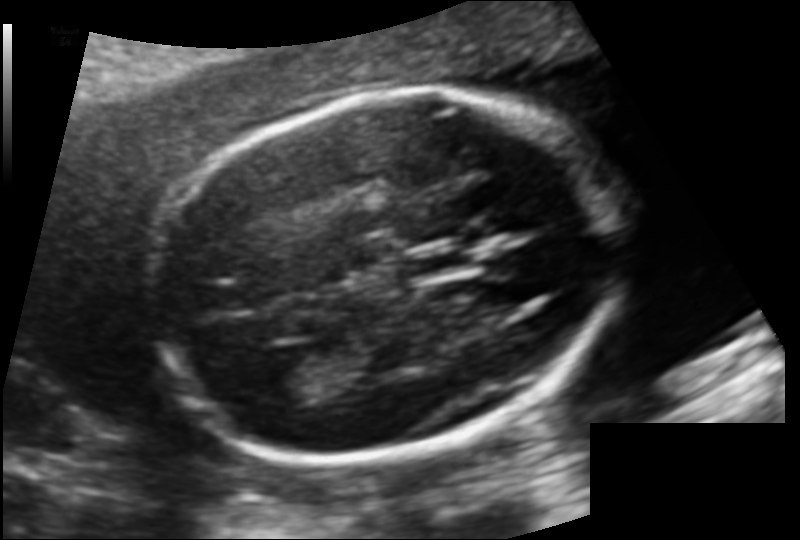
What is the fetal head circumference? Image width is 96.3 mm.

163.3 mm